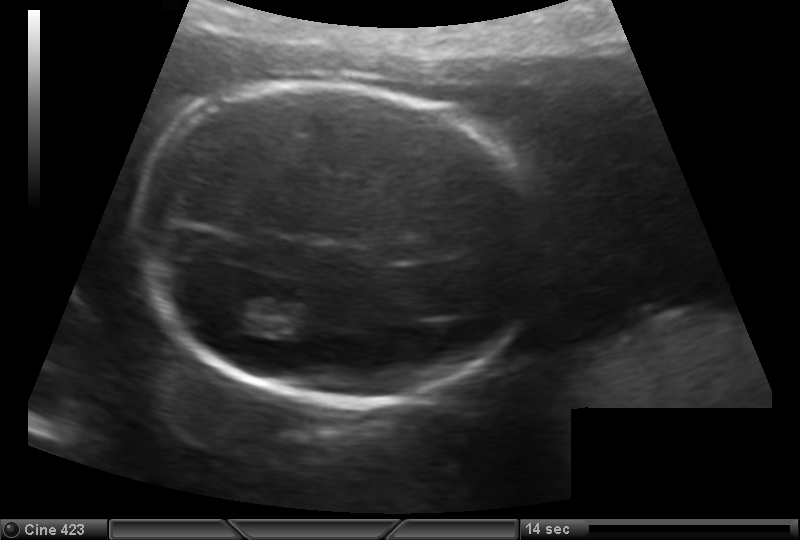
In this fetal head ultrasound, give the bounding box of the fetal head. Image width: 117.9 mm.

[128,82,535,403]